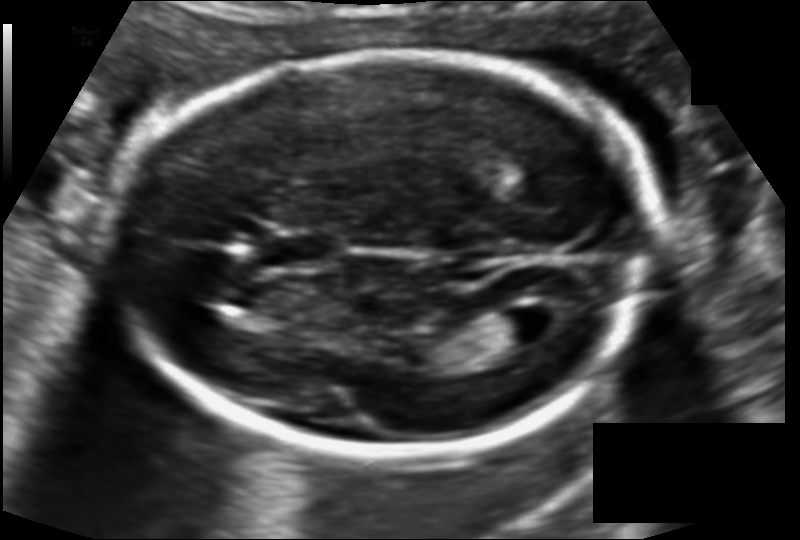
In this fetal head ultrasound, give the bounding box of the cavum septum pellucidum. Image width: 92.2 mm.

[269,233,331,266]